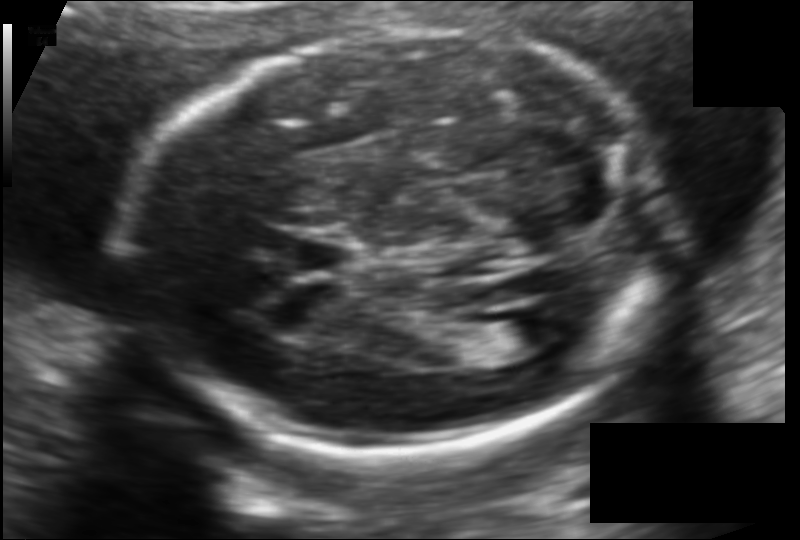
Fetal head ultrasound. Image width: 94.7 mm. Locate the fetal head and, if visible, the cavum septum pellucidum (CSP) and lateral ventricle (LV). Give bounding boxes as [x1,y1,x2,y2].

Head: [131,32,666,457]
CSP: [290,232,358,278]
Lateral ventricle: [482,305,568,363]